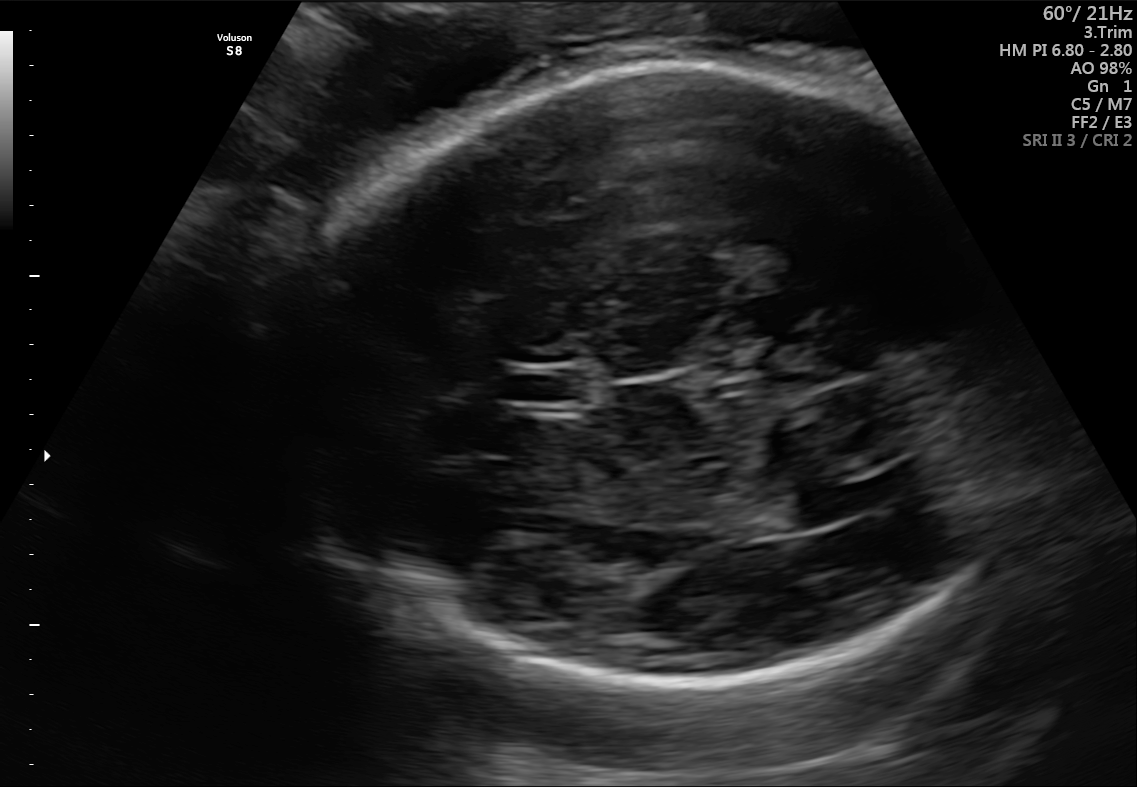
Fetal brain, trans-thalamic plane. Where is the cavum septum pellucidum?

CSP bounding box: [507,369,589,402]